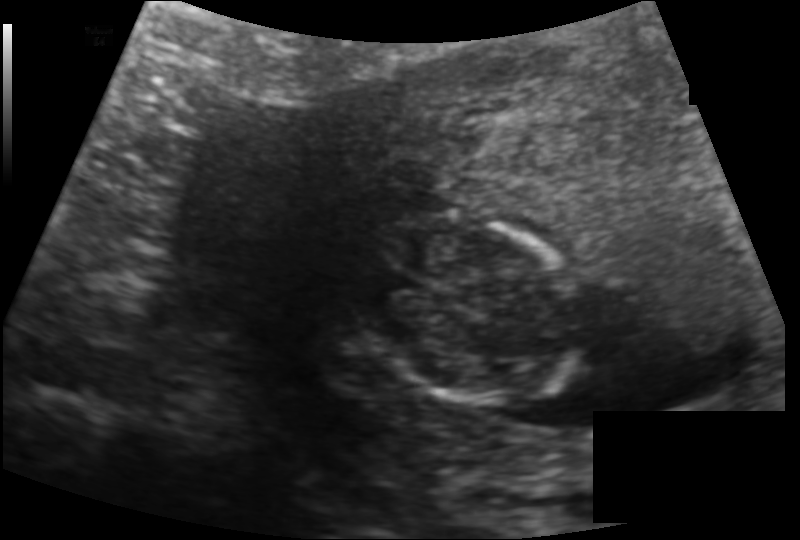
Measure the fetal head circumference shown in this ultrasound image. Image width: 102.6 mm.

Head circumference: 87.0 mm.